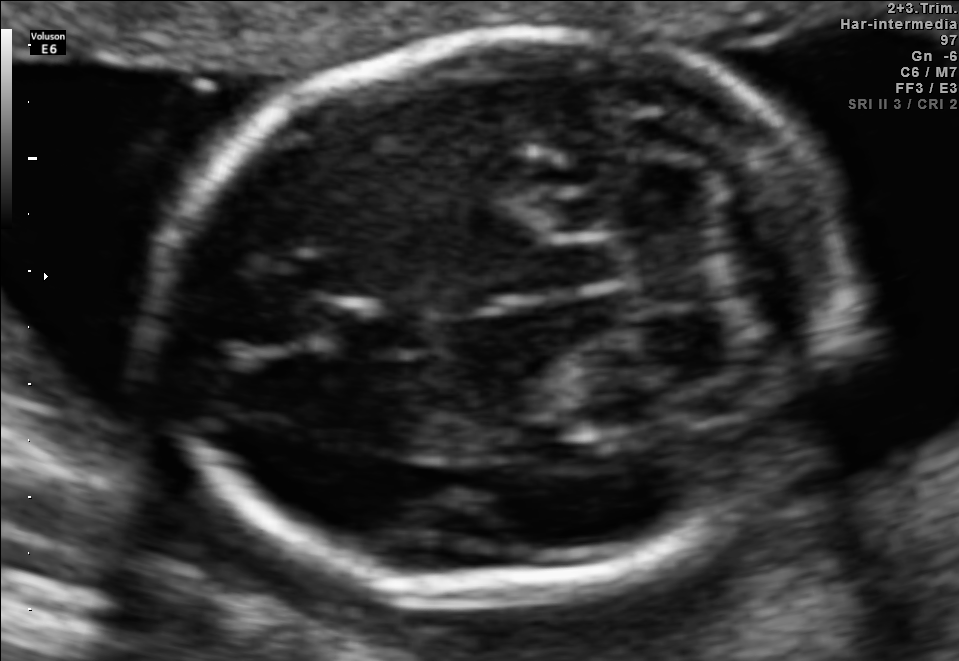
In this fetal brain, trans-cerebellum plane, give the bounding box of the cavum septum pellucidum.

[325,306,430,356]